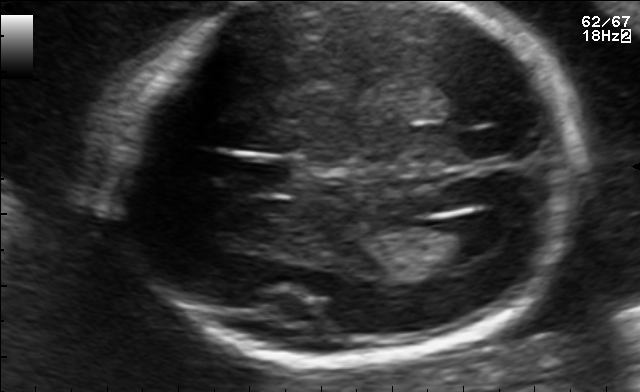
Identify the standard plane in this ultrasound image: fetal abdomen, fetal brain, fetal femur, fetal thorax, maternal cervix, or other. If it's fetal brain and one of the three standard brain planes (trans-thalamic, trans-cerebellum, trans-ventricular), name which.

Fetal brain (trans-ventricular plane)